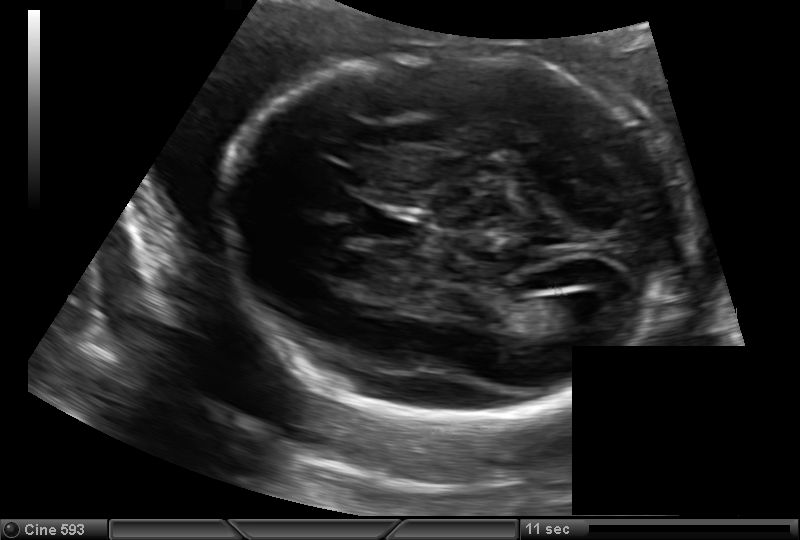
In this fetal head ultrasound, give the bounding box of the lateral ventricle. Image width: 115.2 mm.

[535,292,598,332]